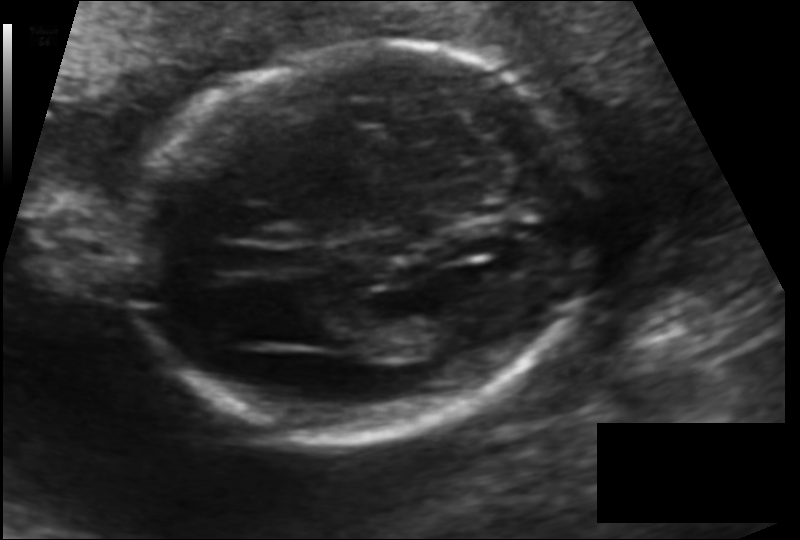
Fetal head ultrasound. Image width: 96.4 mm. Locate the fetal head.

Head: [132,44,590,434]